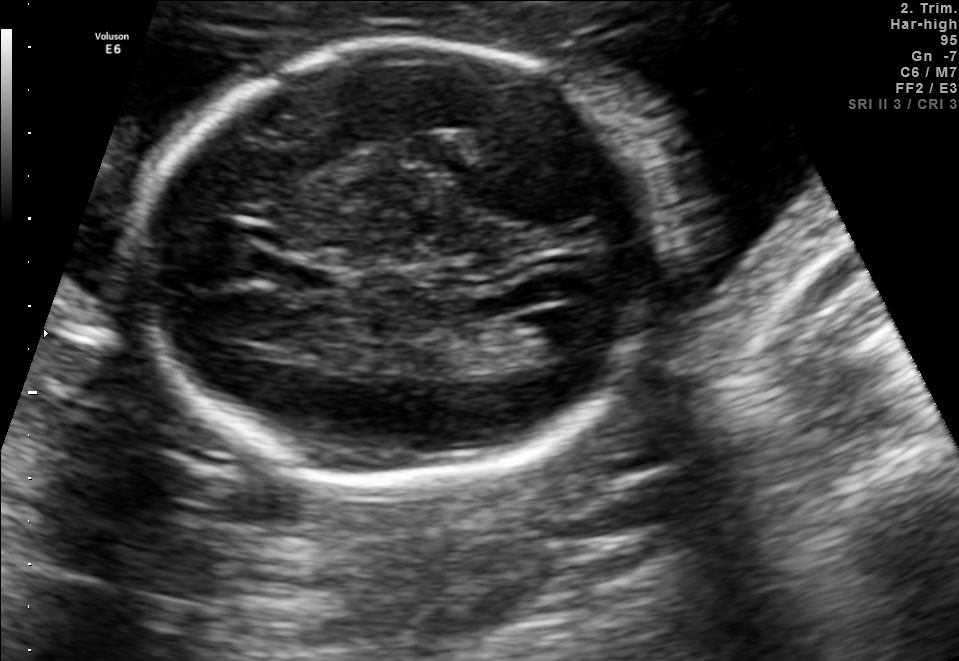
This is a 2D ultrasound frame. Does it show fetal abdomen, fetal brain, fetal femur, fetal thorax, maternal cervix, or other? If it's fetal brain and one of the three standard brain planes (trans-thalamic, trans-cerebellum, trans-ventricular), name which.

Fetal brain (trans-ventricular plane)